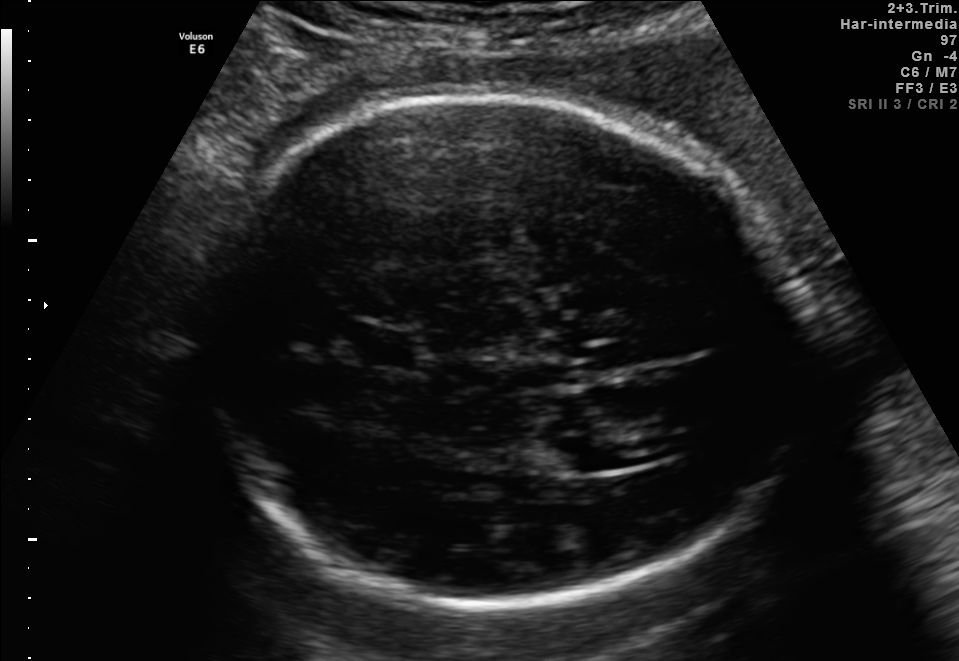
Fetal brain, trans-ventricular plane. Locate the fetal head.

Head: [187,87,824,616]